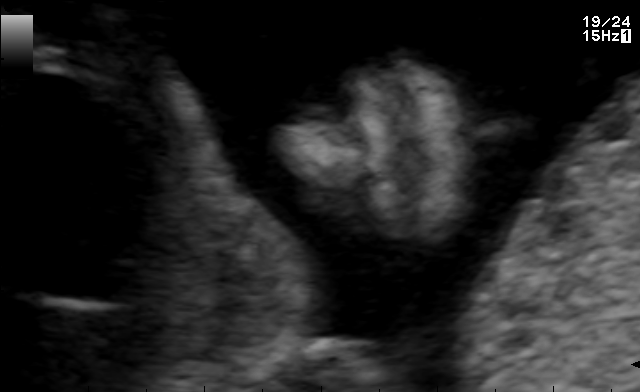
Which standard ultrasound plane is shown: fetal abdomen, fetal brain, fetal femur, fetal thorax, maternal cervix, or other? If it's fetal brain and one of the three standard brain planes (trans-thalamic, trans-cerebellum, trans-ventricular), name which.

Other